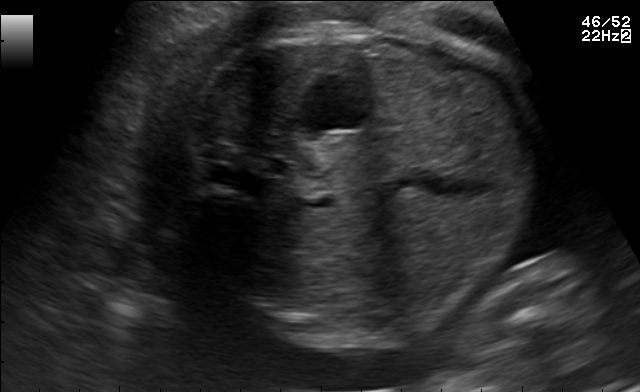
Classify this ultrasound image as one of these — fetal abdomen, fetal brain, fetal femur, fetal thorax, maternal cervix, or other. If it's fetal brain and one of the three standard brain planes (trans-thalamic, trans-cerebellum, trans-ventricular), name which.

Fetal abdomen